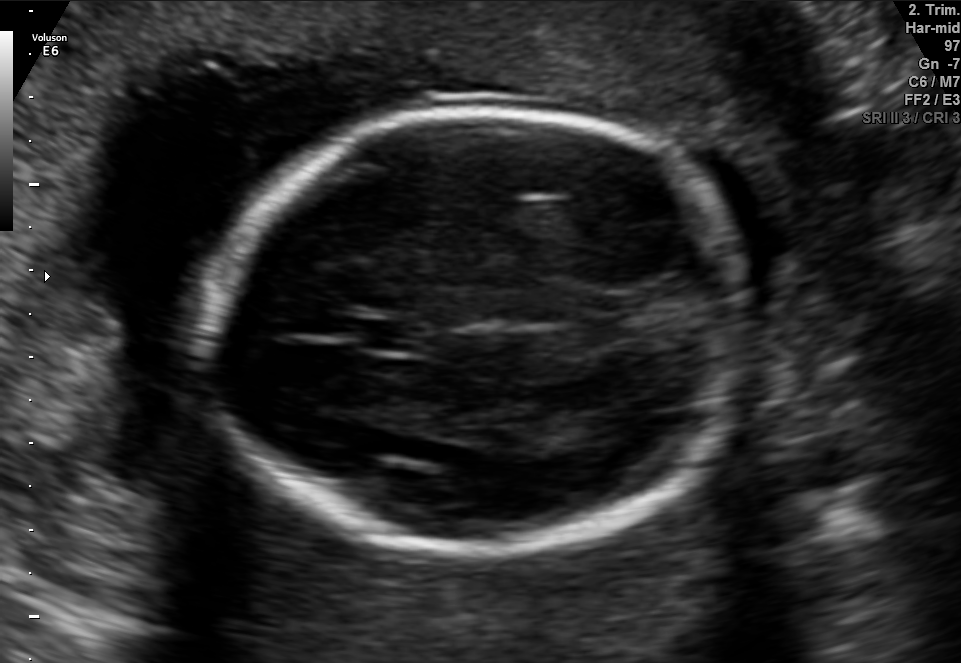
Fetal brain, trans-thalamic plane. Locate the fetal head and, if visible, the cavum septum pellucidum (CSP) and lateral ventricle (LV). Give bounding boxes as [x1,y1,x2,y2].

Head: [208,107,751,558]
CSP: [358,317,425,352]